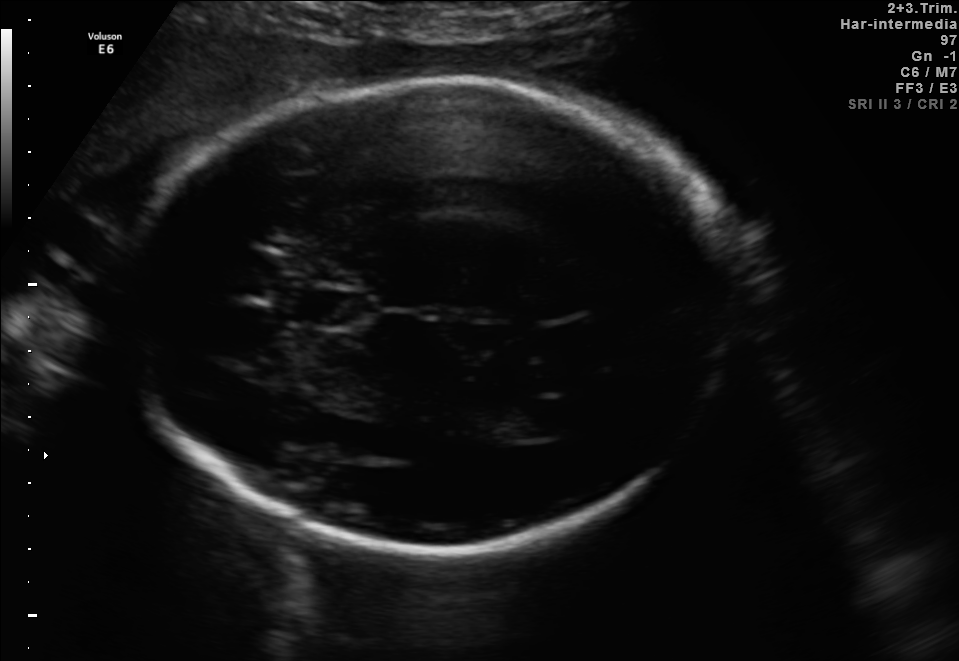
Fetal brain, trans-thalamic plane. Locate the cavum septum pellucidum.

CSP: [312,290,369,327]